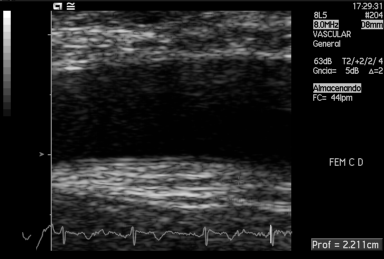
This is a 2D ultrasound frame. Does it show fetal abdomen, fetal brain, fetal femur, fetal thorax, maternal cervix, or other? If it's fetal brain and one of the three standard brain planes (trans-thalamic, trans-cerebellum, trans-ventricular), name which.

Other